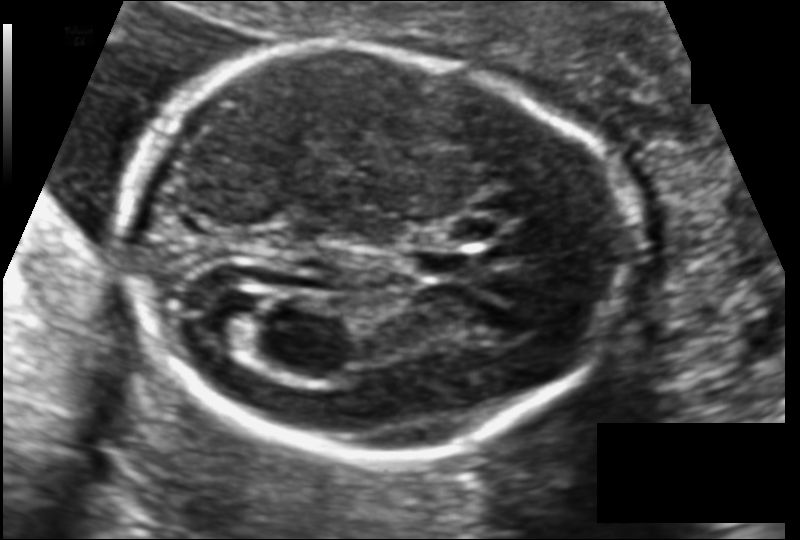
Fetal head ultrasound. Image width: 93.1 mm. Where is the fetal head?

Head bounding box: [123,49,622,458]